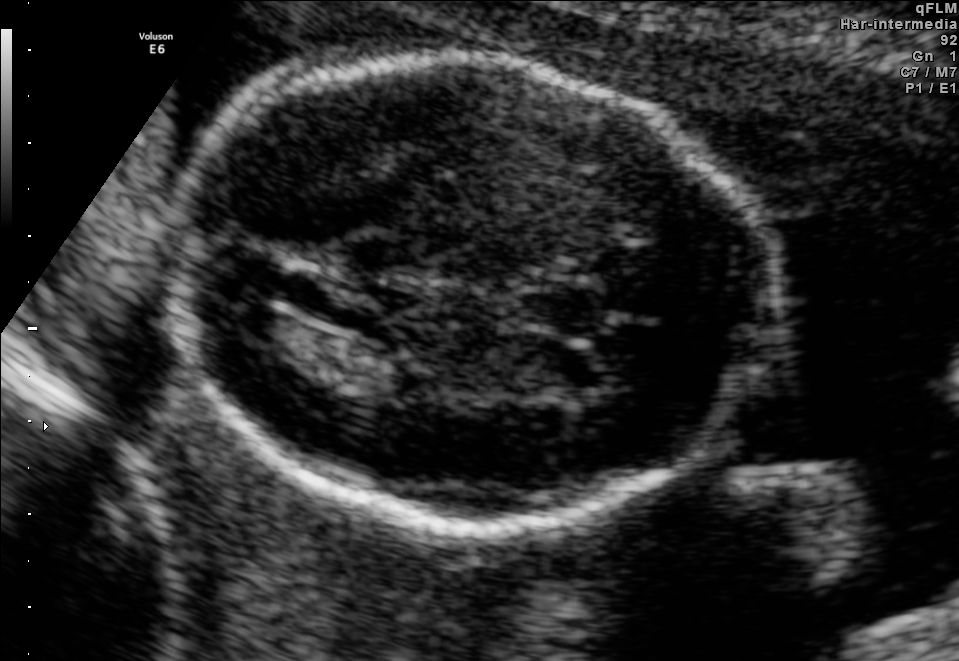
Fetal brain, trans-thalamic plane. Where is the cavum septum pellucidum?

CSP bounding box: [519,284,603,334]